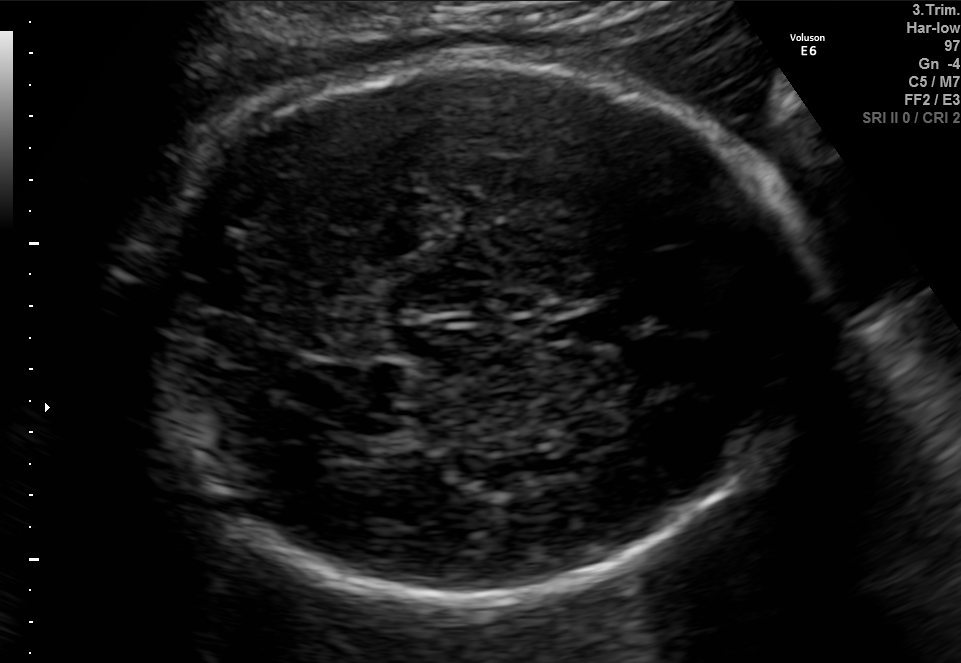
Fetal brain, trans-thalamic plane. Locate the fetal head.

Head: [133,59,812,606]